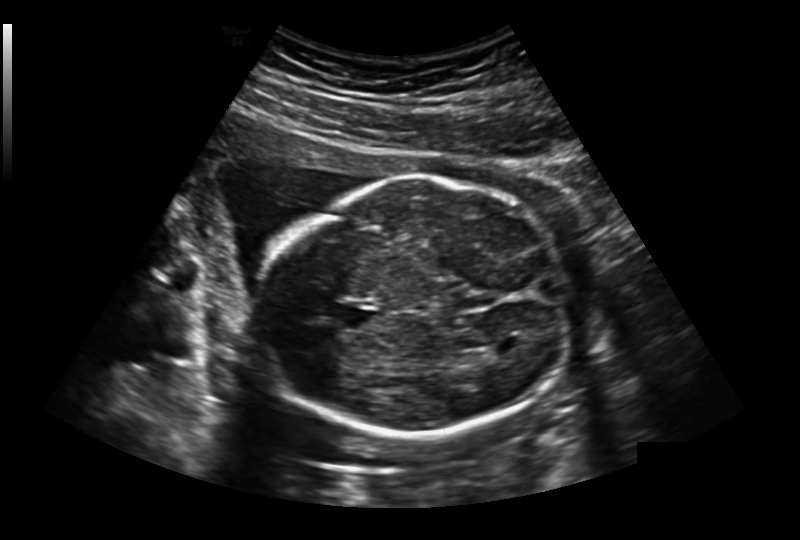
In this fetal head ultrasound, give bounding boxes for the head outline, cavum septum pellucidum (CSP), and lateral ventricle (LV), where visible. Image width: 188.6 mm.

Head: [256,176,571,440]
CSP: [336,304,375,330]